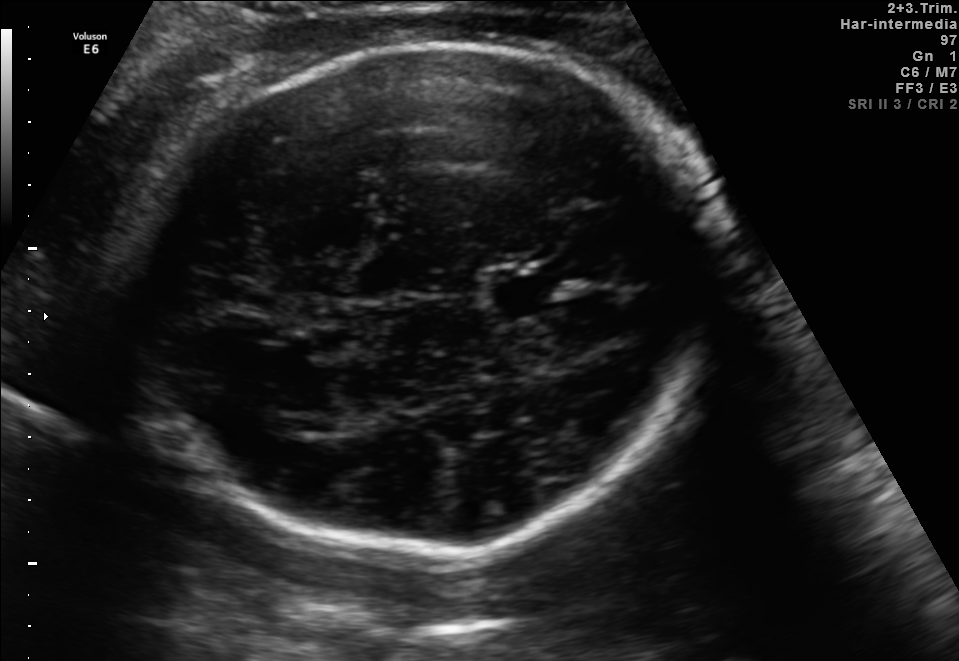
Fetal brain, trans-thalamic plane. Give [x1,y1,x2,y2] bounding boxes for each visible structure among: fetal head, CSP, LV.

Head: [122,46,715,555]
CSP: [485,267,562,319]